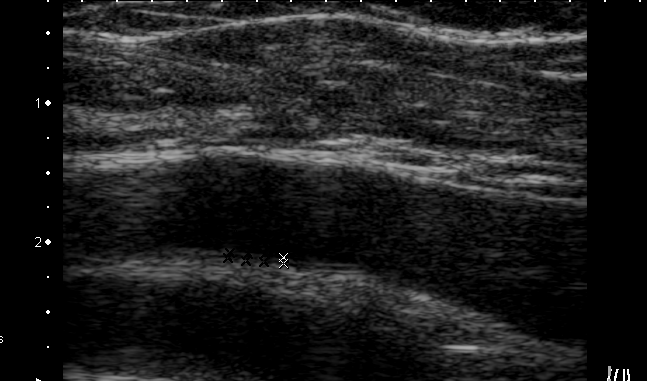
This is a 2D ultrasound frame. Does it show fetal abdomen, fetal brain, fetal femur, fetal thorax, maternal cervix, or other? If it's fetal brain and one of the three standard brain planes (trans-thalamic, trans-cerebellum, trans-ventricular), name which.

Other